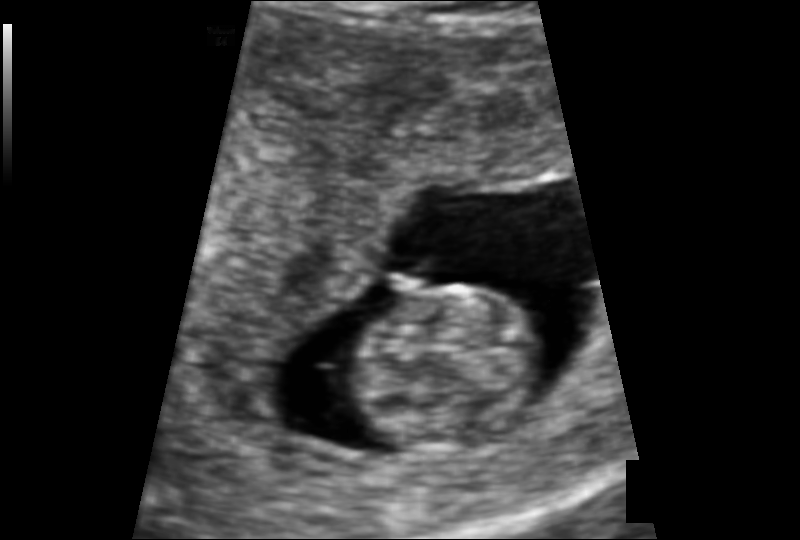
Fetal head ultrasound. Image width: 87.5 mm. Give [x1,y1,x2,y2] bounding boxes for each visible structure among: fetal head, CSP, LV.

Head: [355,285,546,453]